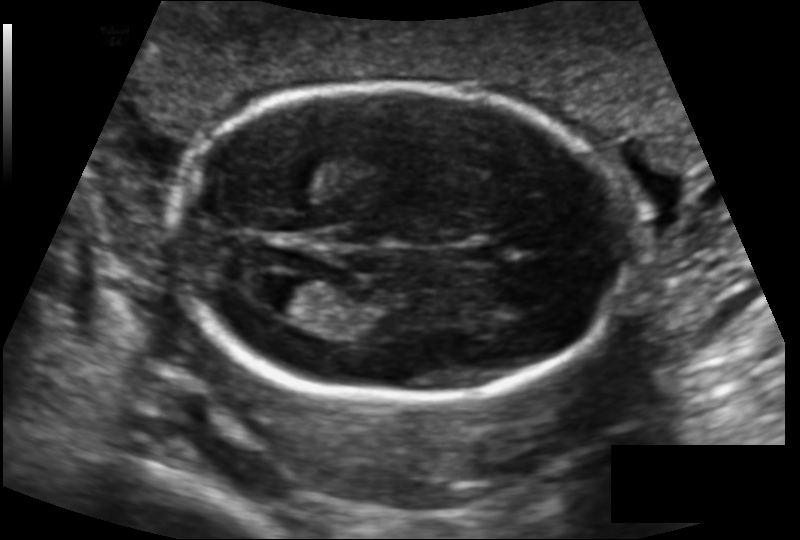
Fetal head ultrasound. Image width: 104.8 mm. Locate the fetal head.

Head: [173,83,634,400]